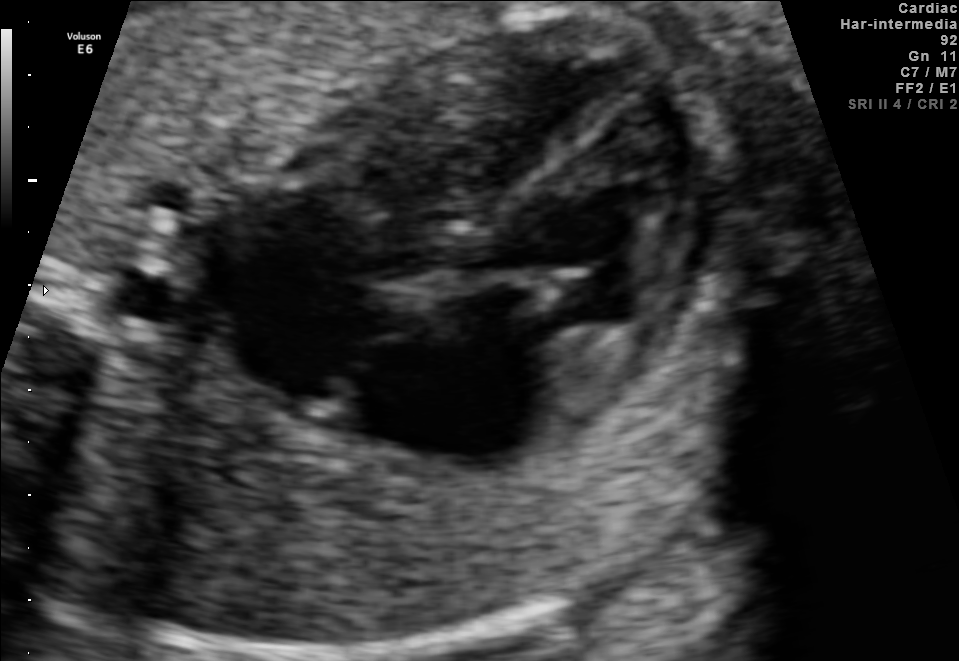
Which standard ultrasound plane is shown: fetal abdomen, fetal brain, fetal femur, fetal thorax, maternal cervix, or other? If it's fetal brain and one of the three standard brain planes (trans-thalamic, trans-cerebellum, trans-ventricular), name which.

Fetal thorax